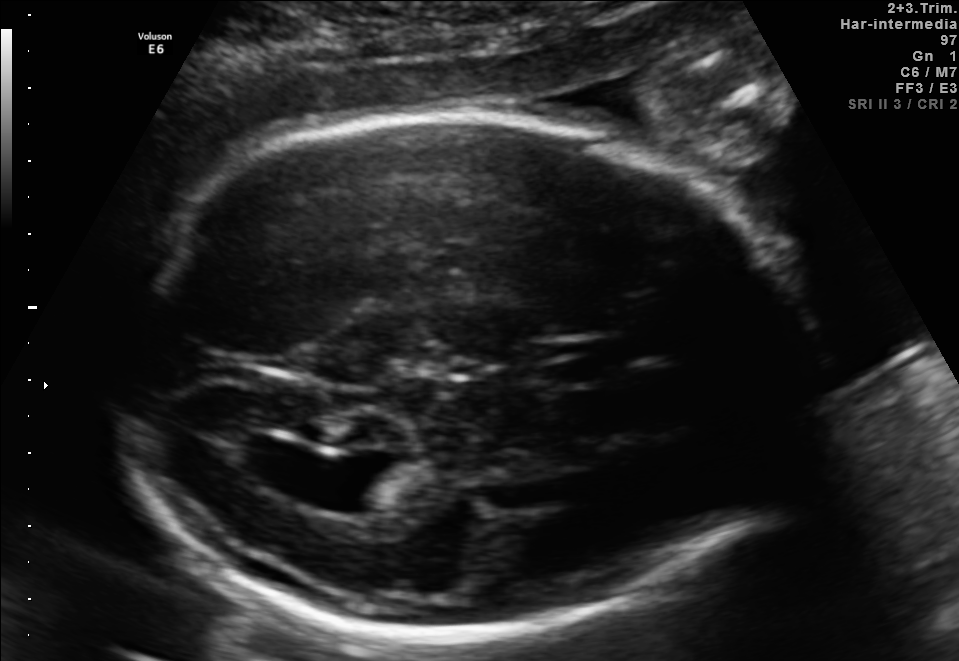
Identify the standard plane in this ultrasound image: fetal abdomen, fetal brain, fetal femur, fetal thorax, maternal cervix, or other. If it's fetal brain and one of the three standard brain planes (trans-thalamic, trans-cerebellum, trans-ventricular), name which.

Fetal brain (trans-ventricular plane)